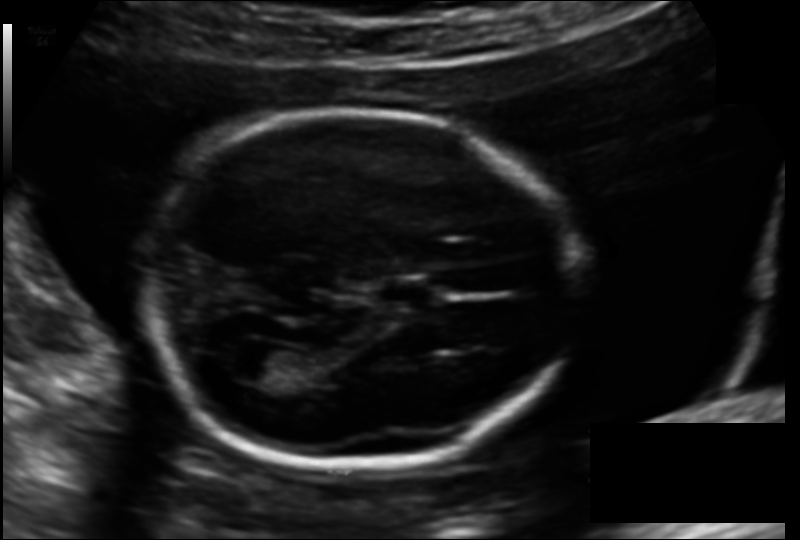
Fetal head ultrasound. Image width: 109.9 mm. Where is the lateral ventricle?

Lateral ventricle bounding box: [234,349,284,381]